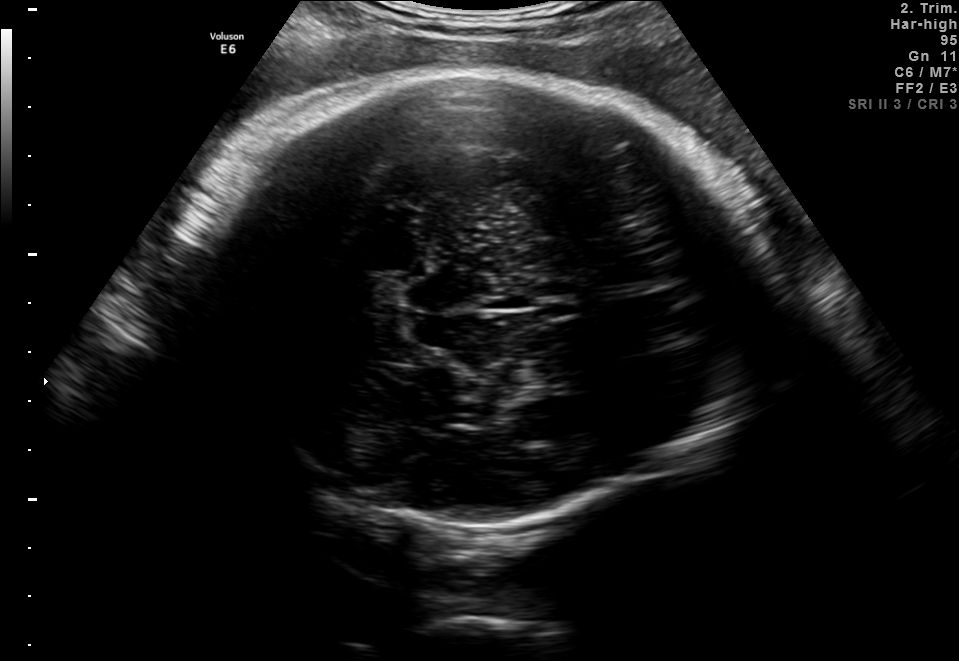
Fetal brain, trans-thalamic plane. Where is the fetal head?

Head bounding box: [171,70,748,541]